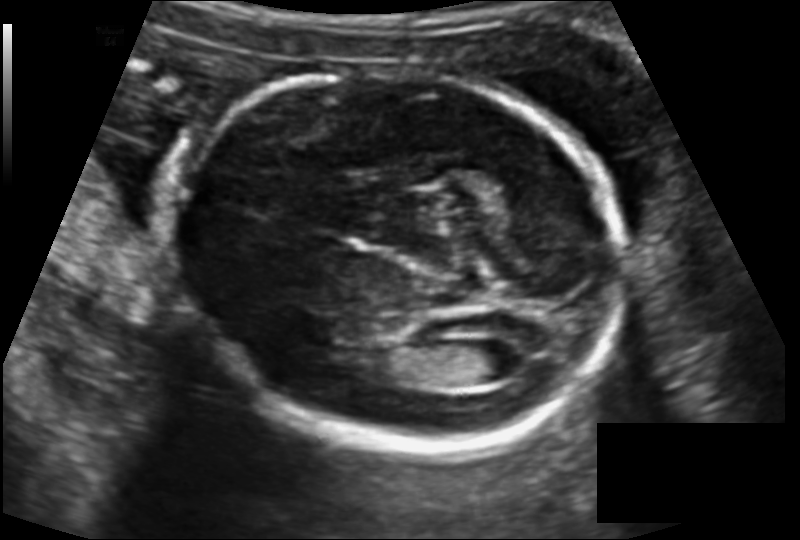
Fetal head ultrasound. Image width: 103.4 mm. Locate the fetal head.

Head: [168,72,632,450]